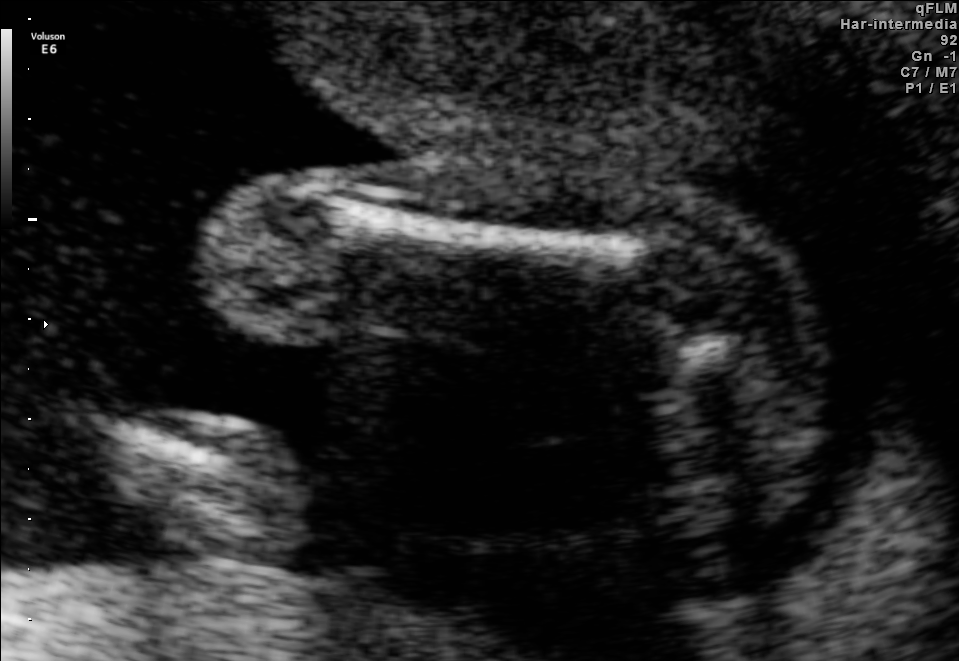
Which standard ultrasound plane is shown: fetal abdomen, fetal brain, fetal femur, fetal thorax, maternal cervix, or other? If it's fetal brain and one of the three standard brain planes (trans-thalamic, trans-cerebellum, trans-ventricular), name which.

Fetal femur